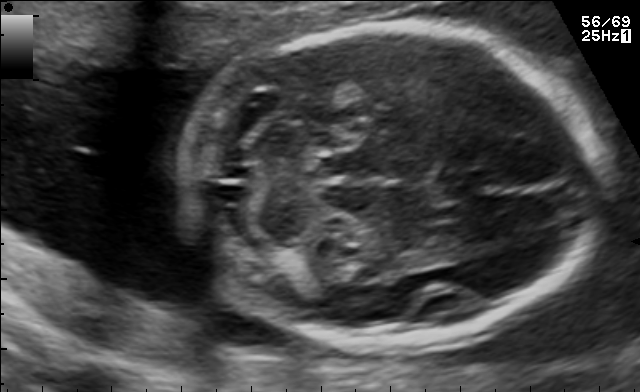
Fetal brain, trans-cerebellum plane. Locate the fetal head.

Head: [184,23,606,342]